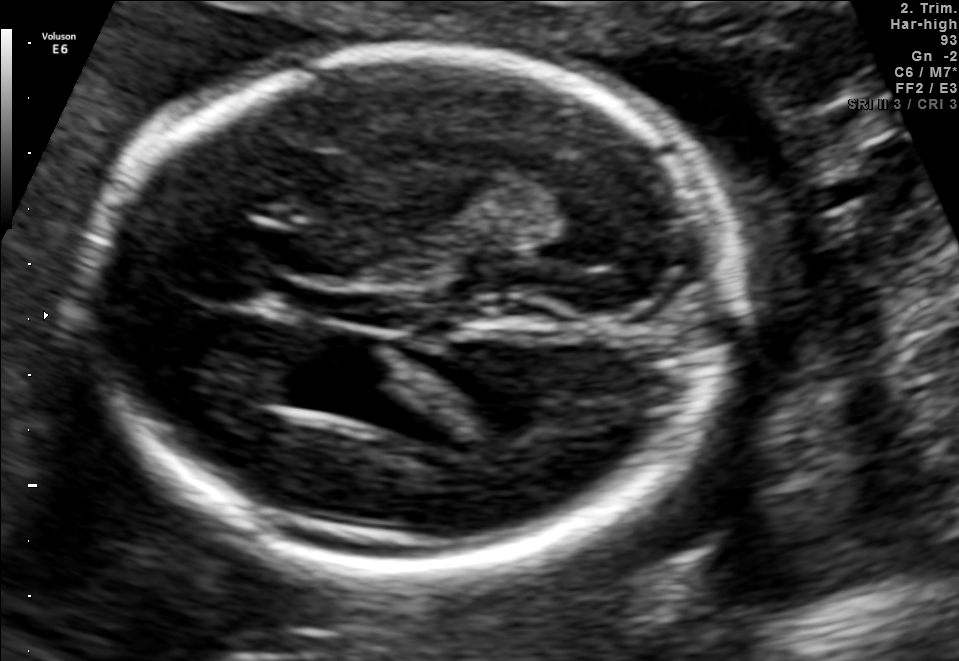
Fetal brain, trans-thalamic plane. Locate the fetal head.

Head: [88,49,721,568]